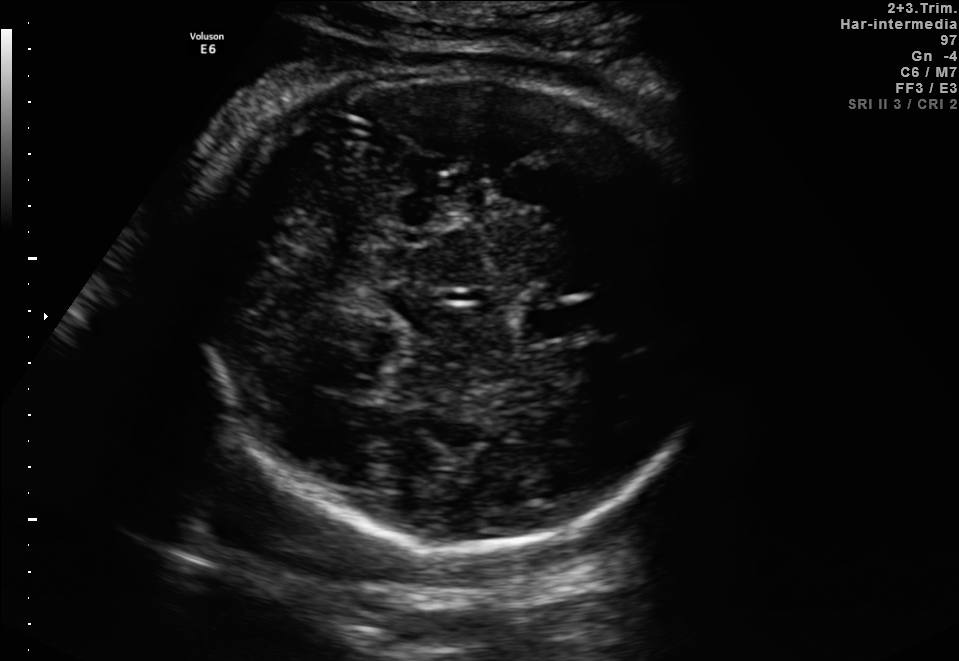
In this fetal brain, trans-thalamic plane, give the bounding box of the cavum septum pellucidum.

[524,299,594,343]